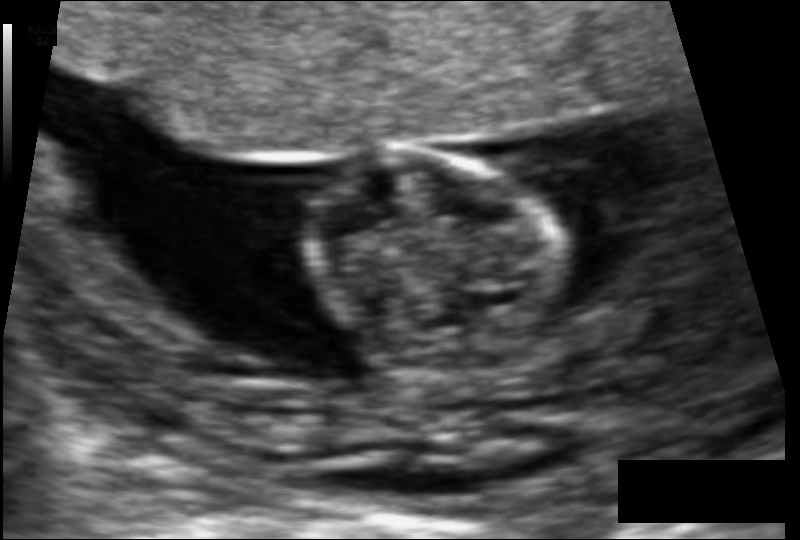
From this fetal ultrasound, estimate the head circumference (image width 63.2 mm).

Head circumference: 62.9 mm.